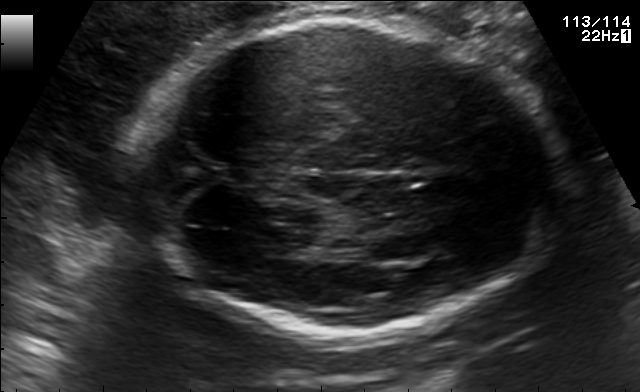
Classify this ultrasound image as one of these — fetal abdomen, fetal brain, fetal femur, fetal thorax, maternal cervix, or other. If it's fetal brain and one of the three standard brain planes (trans-thalamic, trans-cerebellum, trans-ventricular), name which.

Fetal brain (trans-thalamic plane)